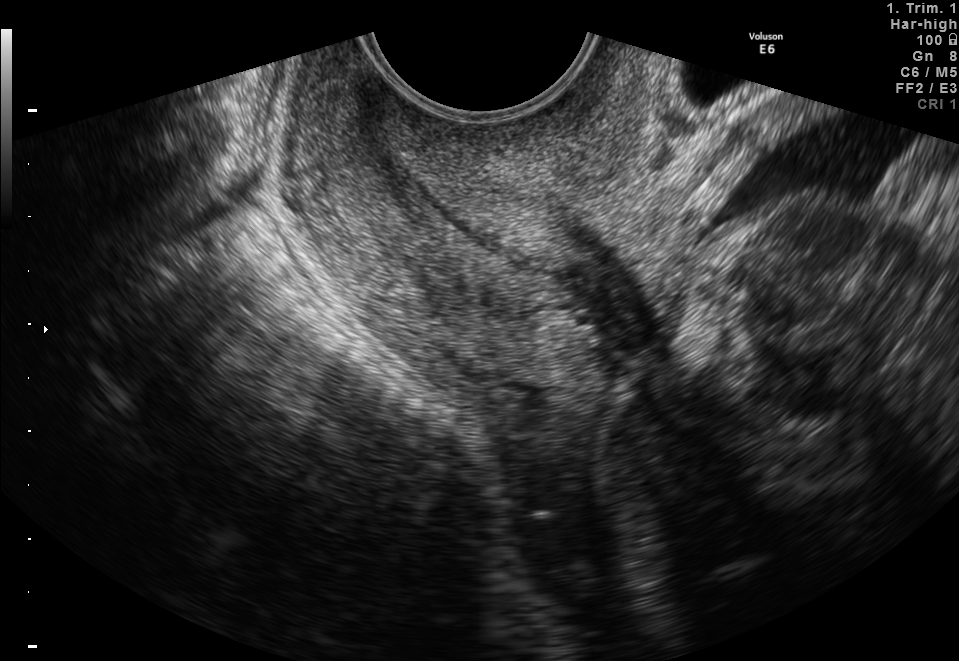
This is a 2D ultrasound frame. Does it show fetal abdomen, fetal brain, fetal femur, fetal thorax, maternal cervix, or other? If it's fetal brain and one of the three standard brain planes (trans-thalamic, trans-cerebellum, trans-ventricular), name which.

Maternal cervix